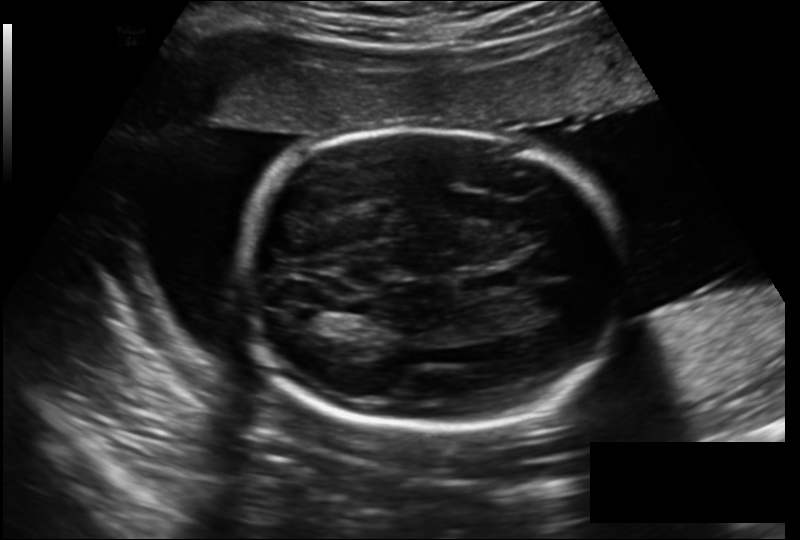
Estimate the fetal head circumference from this 2D ultrasound. Image width: 164.7 mm.

Head circumference: 228.2 mm.